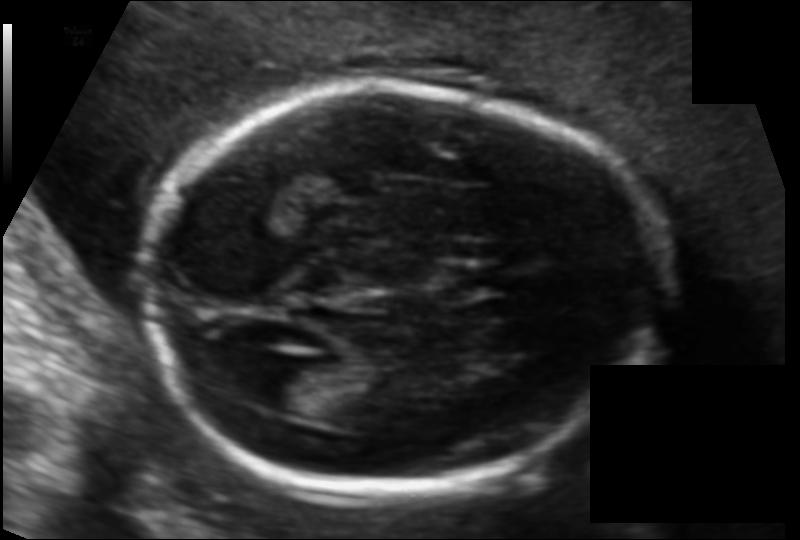
From this fetal ultrasound, estimate the head circumference (image width 88.8 mm).

Head circumference: 165.6 mm.